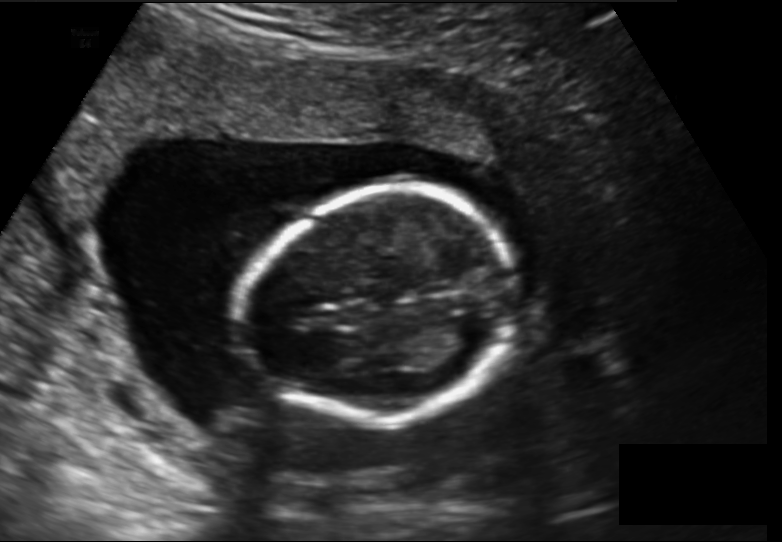
From this fetal ultrasound, estimate the head circumference (image width 122.9 mm).

Head circumference: 131.1 mm.